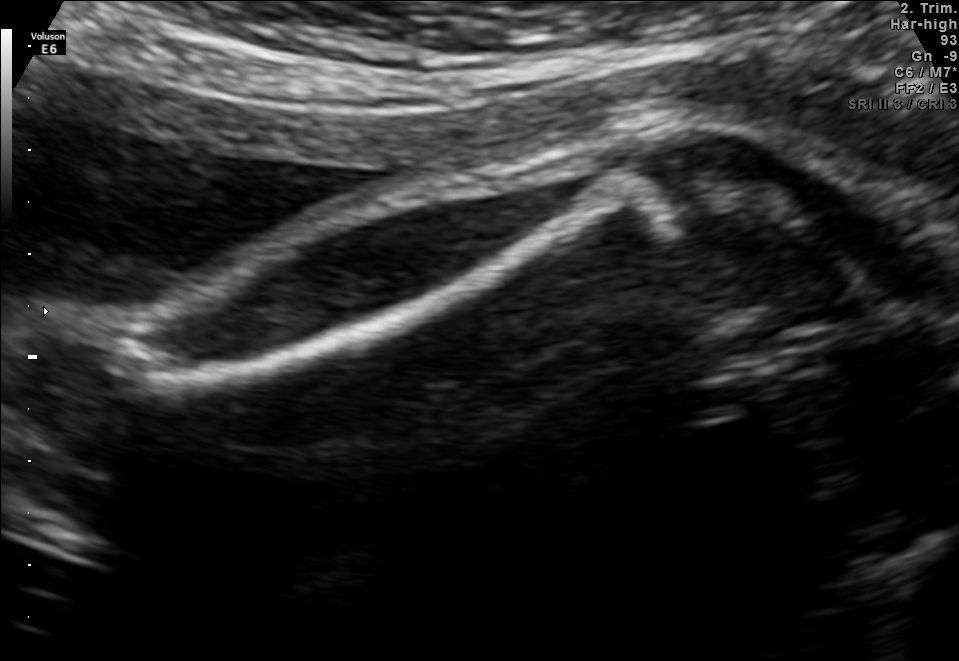
This is a 2D ultrasound frame. Does it show fetal abdomen, fetal brain, fetal femur, fetal thorax, maternal cervix, or other? If it's fetal brain and one of the three standard brain planes (trans-thalamic, trans-cerebellum, trans-ventricular), name which.

Fetal femur